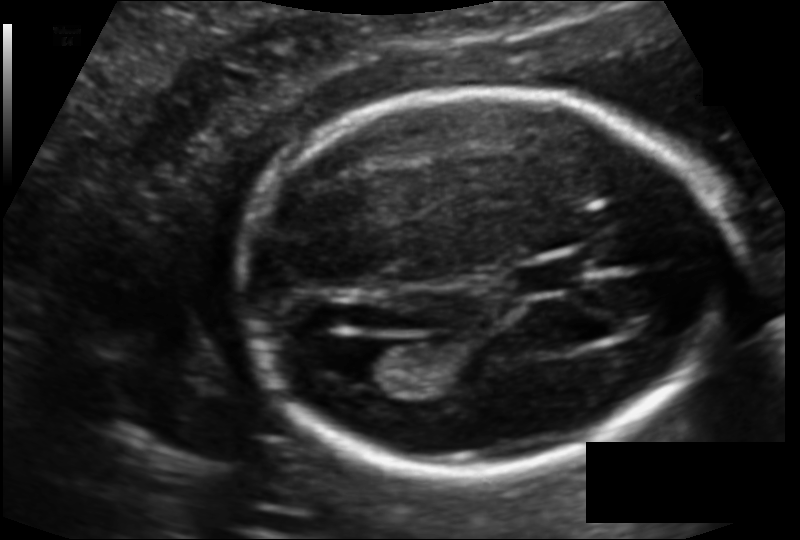
Fetal head ultrasound. Image width: 96.9 mm. Give [x1,y1,x2,y2] bounding boxes for each visible structure among: fetal head, CSP, LV.

Head: [237,89,722,475]
CSP: [511,249,591,301]
Lateral ventricle: [334,339,411,387]